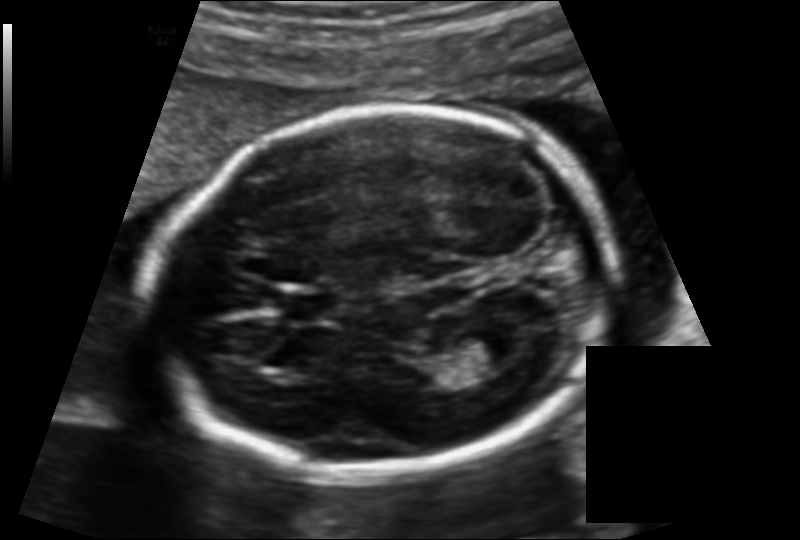
From this fetal ultrasound, estimate the head circumference (image width 104.7 mm).

Head circumference: 175.3 mm.